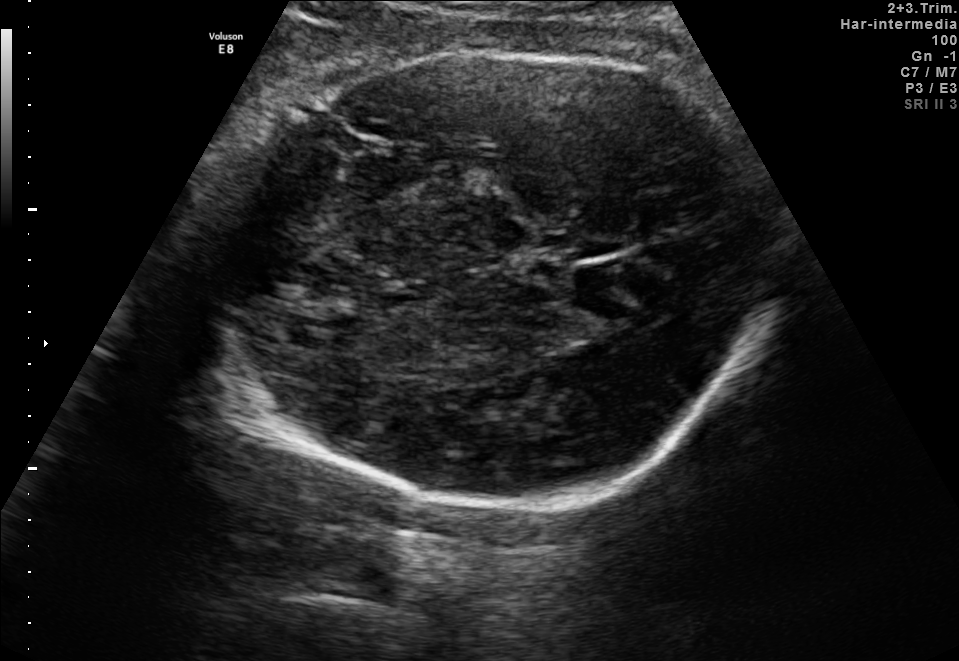
Fetal brain, trans-thalamic plane. Give [x1,y1,x2,y2] bounding boxes for each visible structure among: fetal head, CSP, LV.

Head: [206,44,779,519]